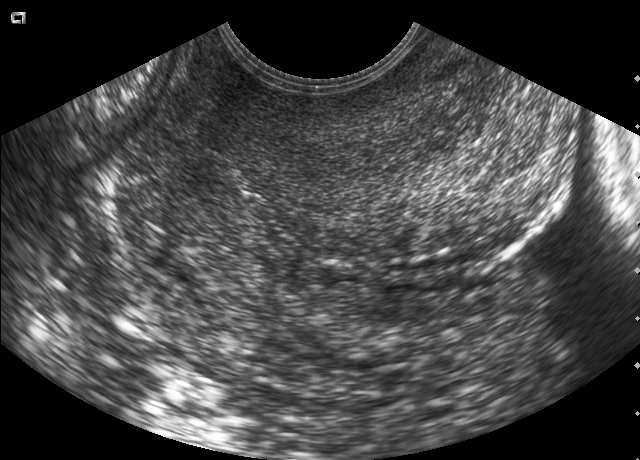
Which standard ultrasound plane is shown: fetal abdomen, fetal brain, fetal femur, fetal thorax, maternal cervix, or other? If it's fetal brain and one of the three standard brain planes (trans-thalamic, trans-cerebellum, trans-ventricular), name which.

Maternal cervix